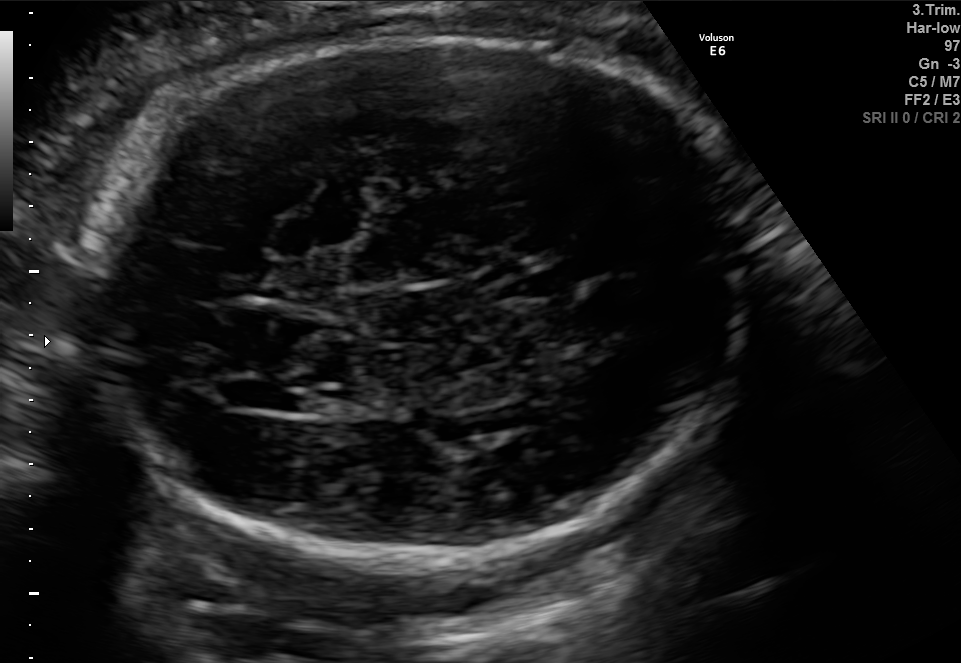
Fetal brain, trans-ventricular plane. Locate the fetal head.

Head: [72,23,765,566]